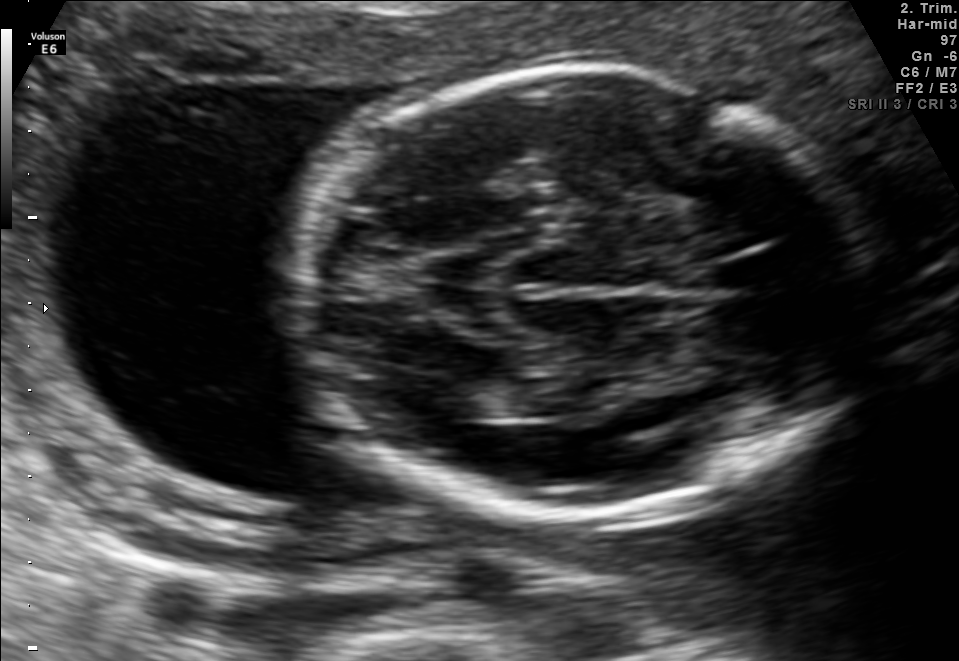
In this fetal brain, trans-thalamic plane, give the bounding box of the fetal head.

[298,69,867,516]